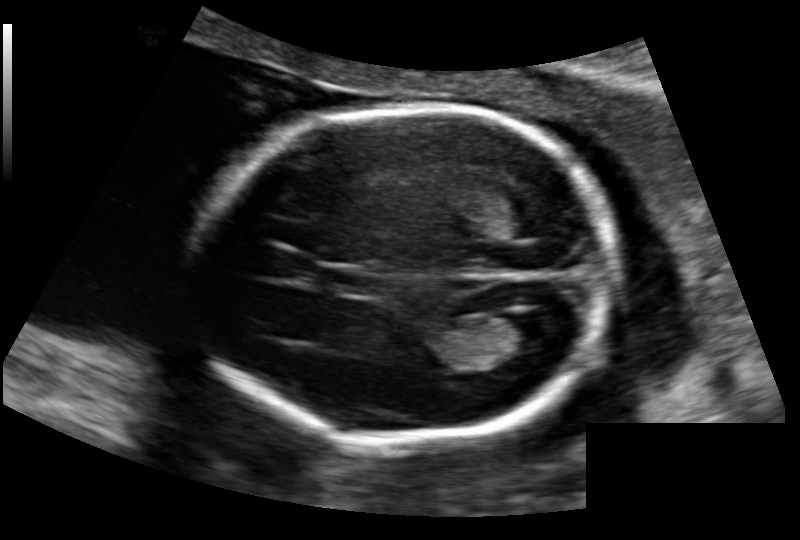
Fetal head ultrasound. Image width: 108.9 mm. Locate the fetal head and, if visible, the cavum septum pellucidum (CSP) and lateral ventricle (LV). Give bounding boxes as [x1,y1,x2,y2].

Head: [189,108,615,440]
CSP: [325,267,377,297]
Lateral ventricle: [491,311,558,356]